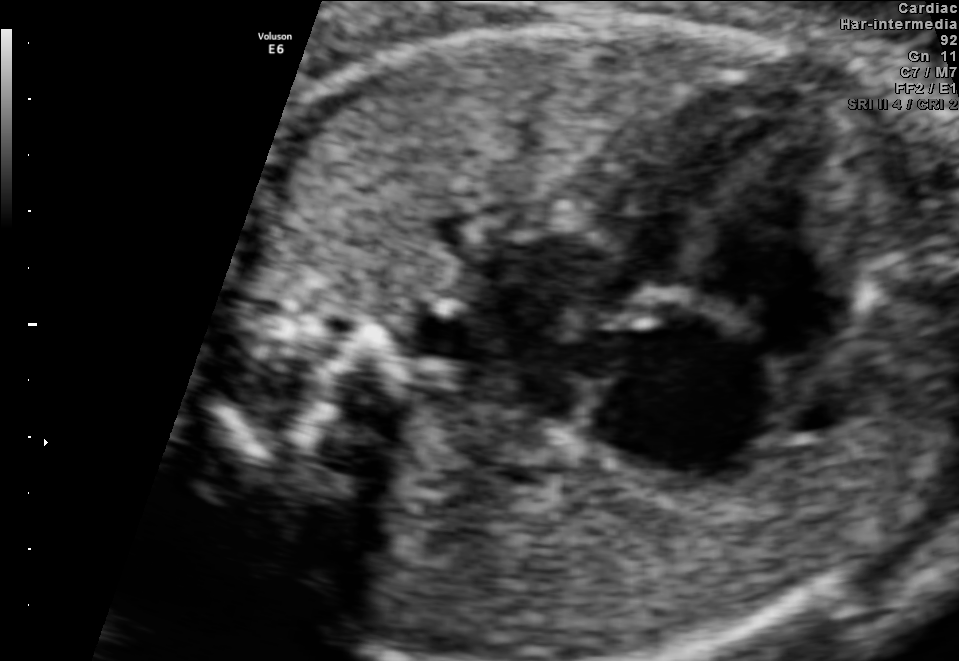
Classify this ultrasound image as one of these — fetal abdomen, fetal brain, fetal femur, fetal thorax, maternal cervix, or other. If it's fetal brain and one of the three standard brain planes (trans-thalamic, trans-cerebellum, trans-ventricular), name which.

Fetal thorax